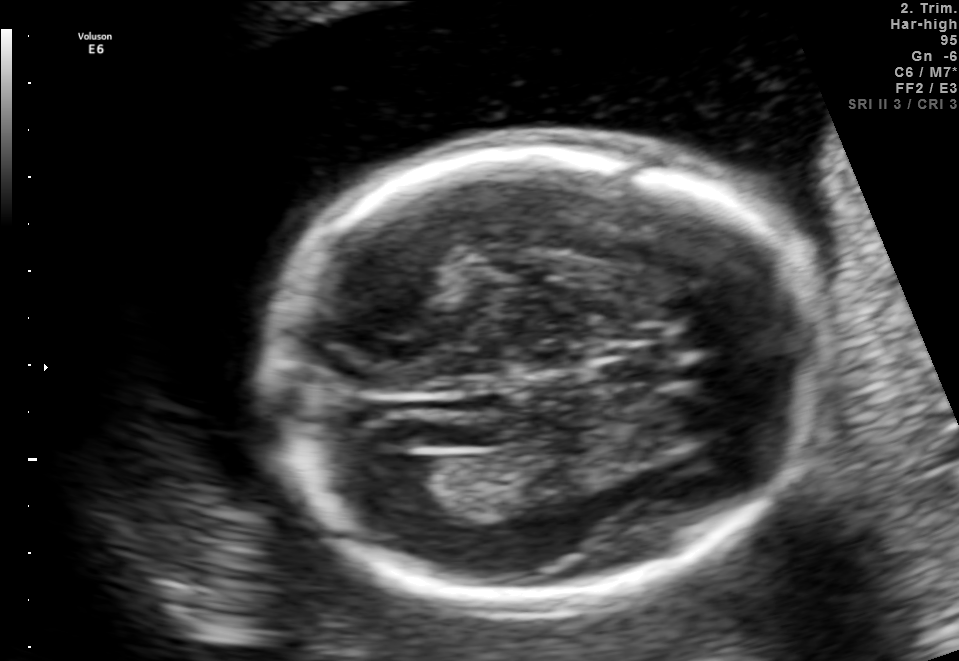
In this fetal brain, trans-ventricular plane, give the bounding box of the fetal head.

[257,125,834,622]